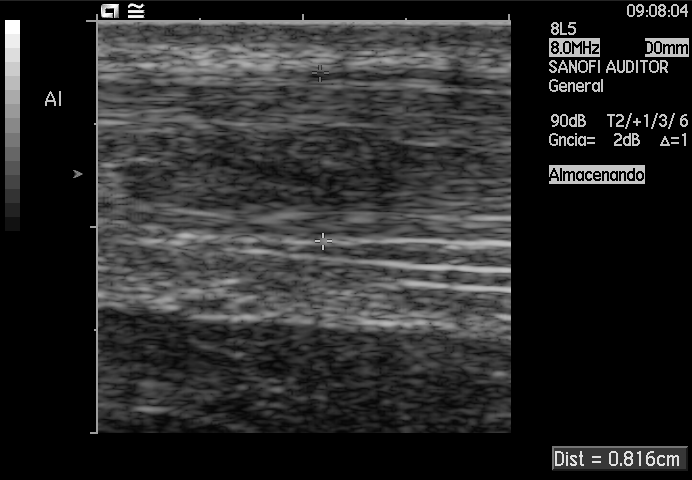
This is a 2D ultrasound frame. Does it show fetal abdomen, fetal brain, fetal femur, fetal thorax, maternal cervix, or other? If it's fetal brain and one of the three standard brain planes (trans-thalamic, trans-cerebellum, trans-ventricular), name which.

Other